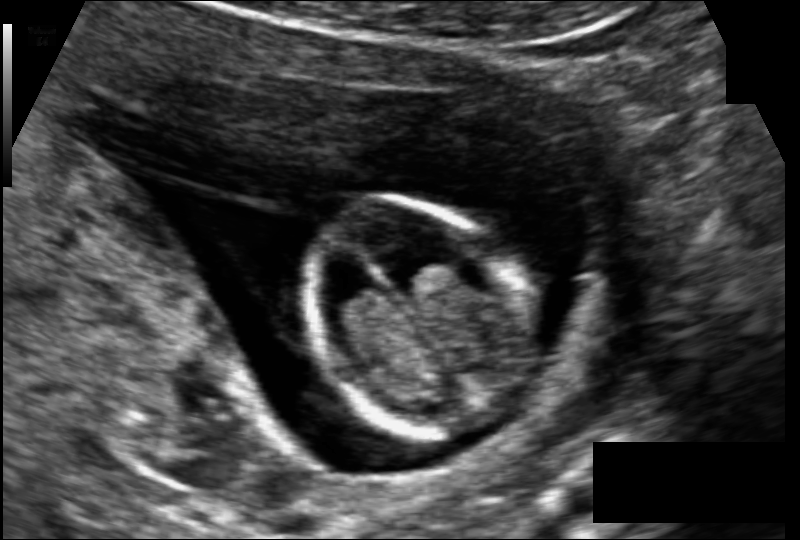
Fetal head ultrasound. Image width: 81.3 mm. Locate the fetal head and, if visible, the cavum septum pellucidum (CSP) and lateral ventricle (LV). Give bounding boxes as [x1,y1,x2,y2].

Head: [299,203,535,436]